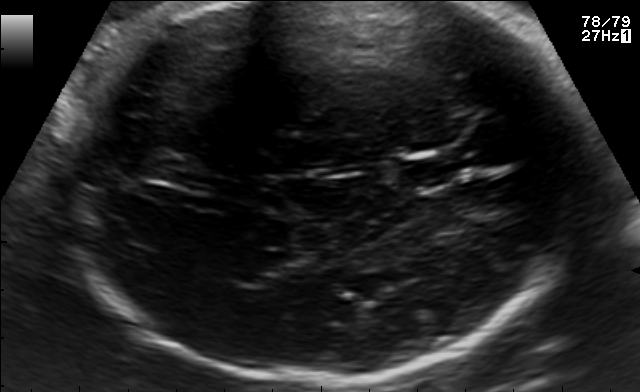
Fetal brain, trans-thalamic plane. Give [x1,y1,x2,y2] bounding boxes for each visible structure among: fetal head, CSP, LV.

Head: [57,2,607,384]
CSP: [398,153,456,193]